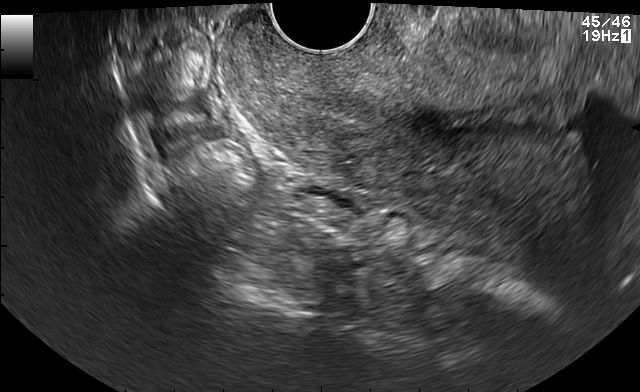
Identify the standard plane in this ultrasound image: fetal abdomen, fetal brain, fetal femur, fetal thorax, maternal cervix, or other. If it's fetal brain and one of the three standard brain planes (trans-thalamic, trans-cerebellum, trans-ventricular), name which.

Maternal cervix